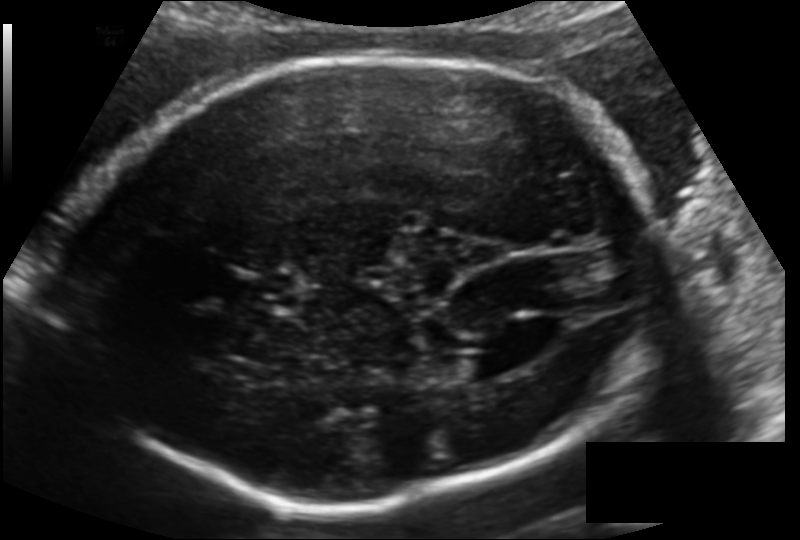
Estimate the fetal head circumference from this 2D ultrasound.

Head circumference: 247.8 mm (image width 118.6 mm).